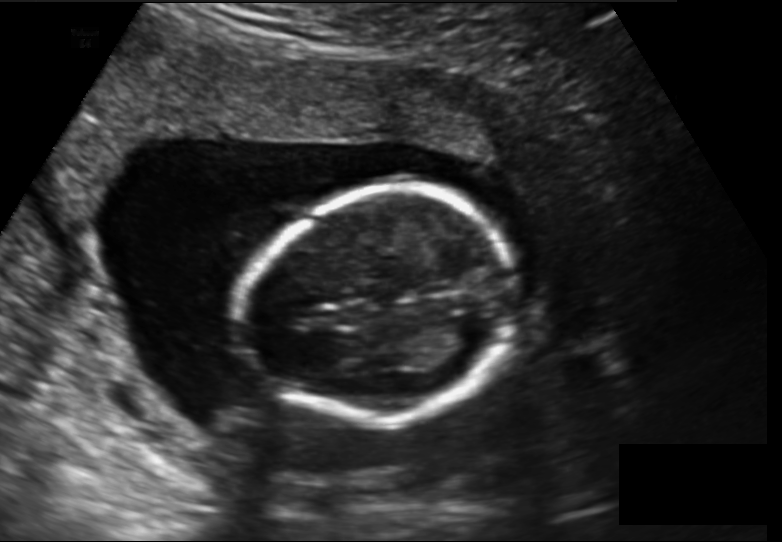
Fetal head ultrasound. Image width: 122.9 mm. Locate the fetal head and, if visible, the cavum septum pellucidum (CSP) and lateral ventricle (LV). Give bounding boxes as [x1,y1,x2,y2].

Head: [245,188,519,423]